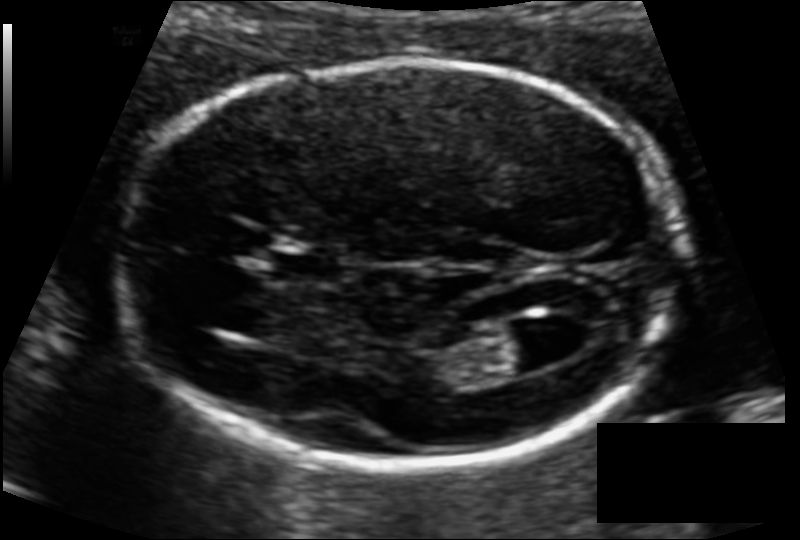
Fetal head ultrasound. Image width: 83.4 mm. Where is the lateral ventricle?

Lateral ventricle bounding box: [485,314,574,380]